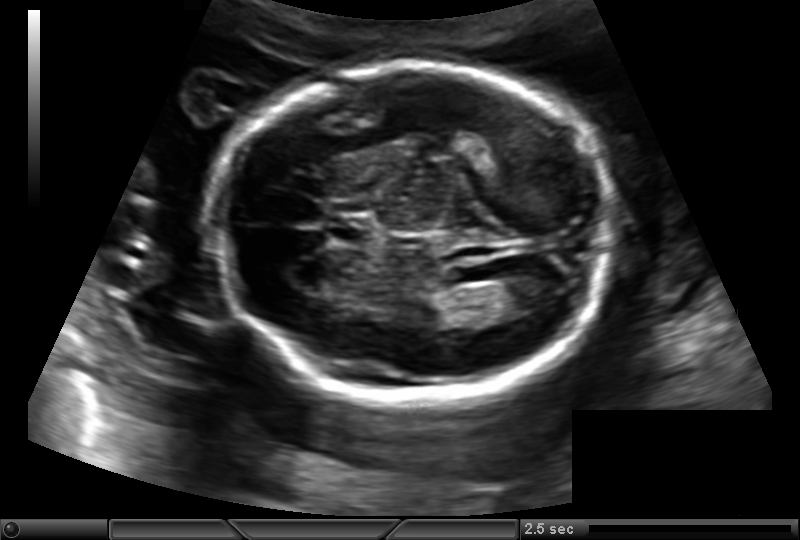
Fetal head ultrasound. Image width: 116.2 mm. Locate the lateral ventricle.

Lateral ventricle: [488,271,561,320]